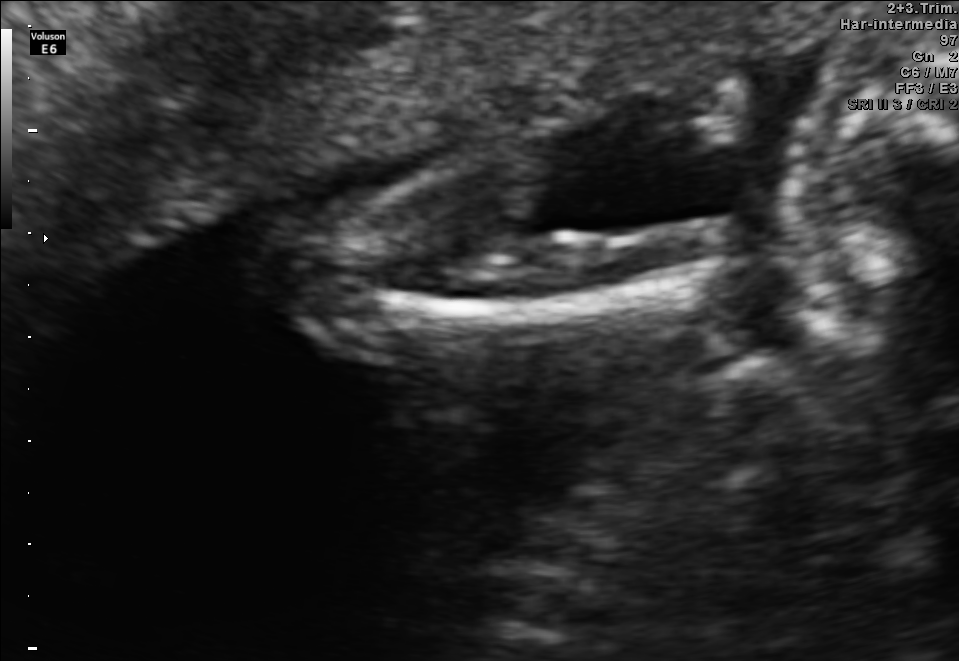
Classify this ultrasound image as one of these — fetal abdomen, fetal brain, fetal femur, fetal thorax, maternal cervix, or other. If it's fetal brain and one of the three standard brain planes (trans-thalamic, trans-cerebellum, trans-ventricular), name which.

Other